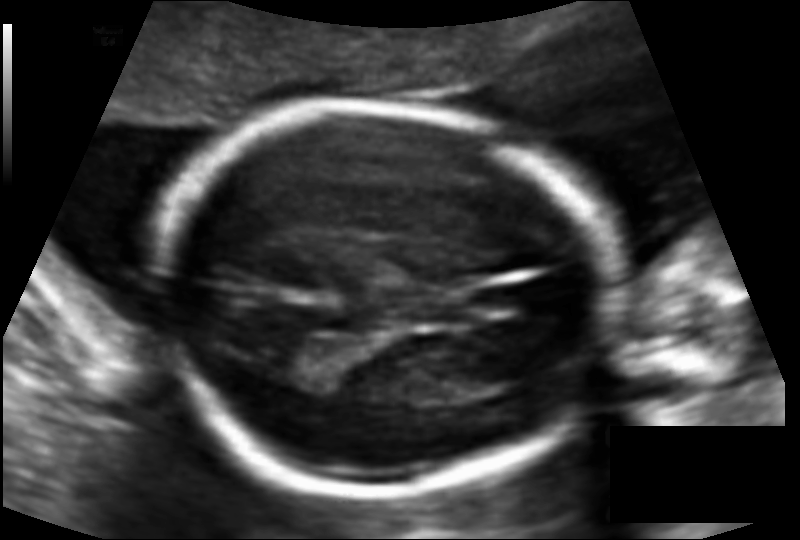
Fetal head ultrasound. Image width: 87.7 mm. Give [x1,y1,x2,y2] bounding boxes for each visible structure among: fetal head, CSP, LV.

Head: [157,107,606,492]
CSP: [412,297,467,324]